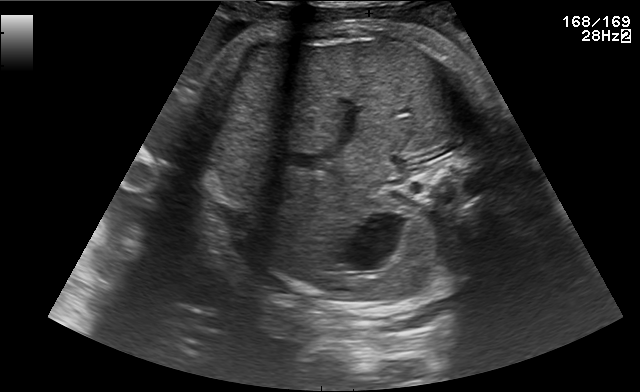
Classify this ultrasound image as one of these — fetal abdomen, fetal brain, fetal femur, fetal thorax, maternal cervix, or other. If it's fetal brain and one of the three standard brain planes (trans-thalamic, trans-cerebellum, trans-ventricular), name which.

Fetal abdomen